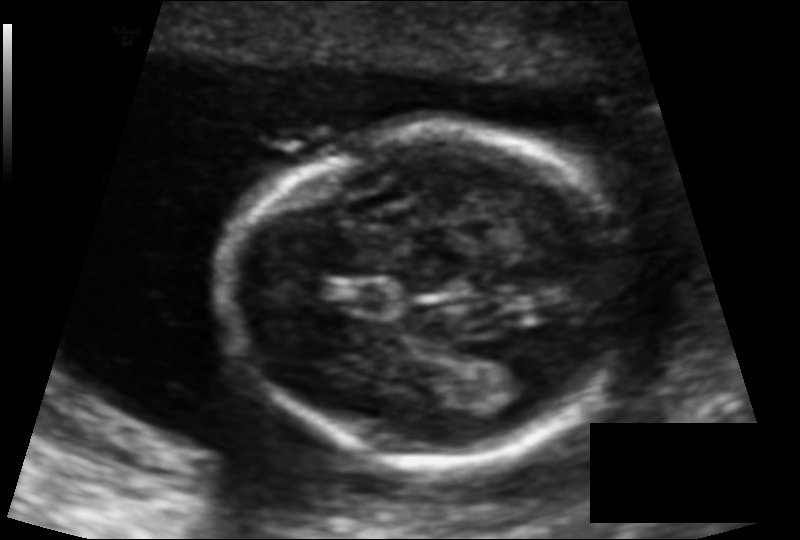
From this fetal ultrasound, estimate the head circumference (image width 81.7 mm).

Head circumference: 121.3 mm.